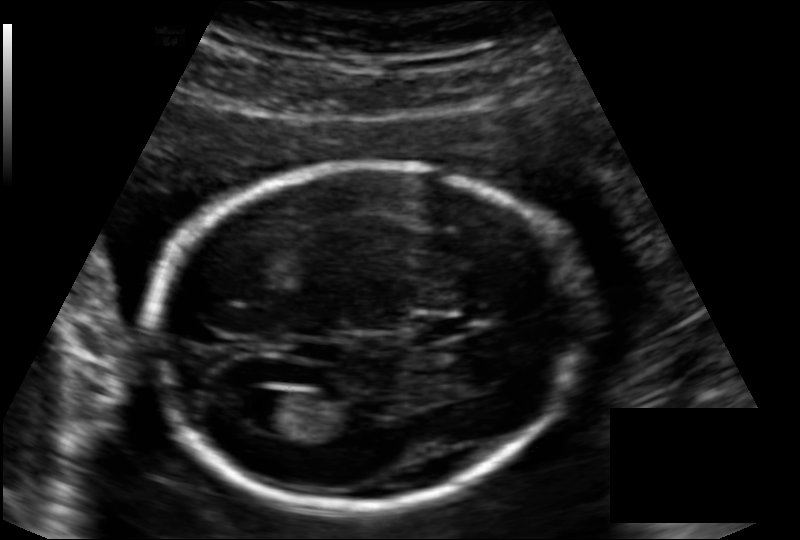
Fetal head ultrasound. Image width: 108.5 mm. Where is the lateral ventricle?

Lateral ventricle bounding box: [232,386,302,435]